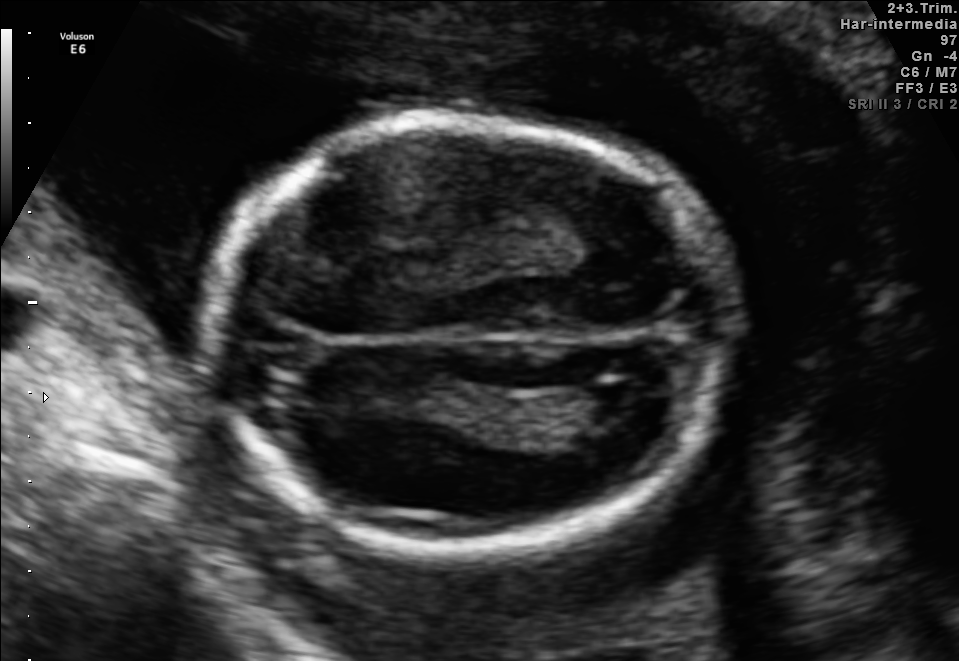
Fetal brain, trans-ventricular plane. Locate the fetal head and, if visible, the cavum septum pellucidum (CSP) and lateral ventricle (LV). Give bounding boxes as [x1,y1,x2,y2].

Head: [191,108,748,559]
Lateral ventricle: [569,374,649,430]